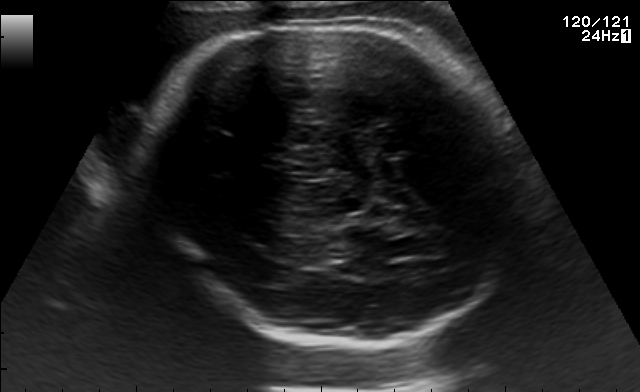
Fetal brain, trans-thalamic plane. Locate the fetal head.

Head: [153,19,526,347]